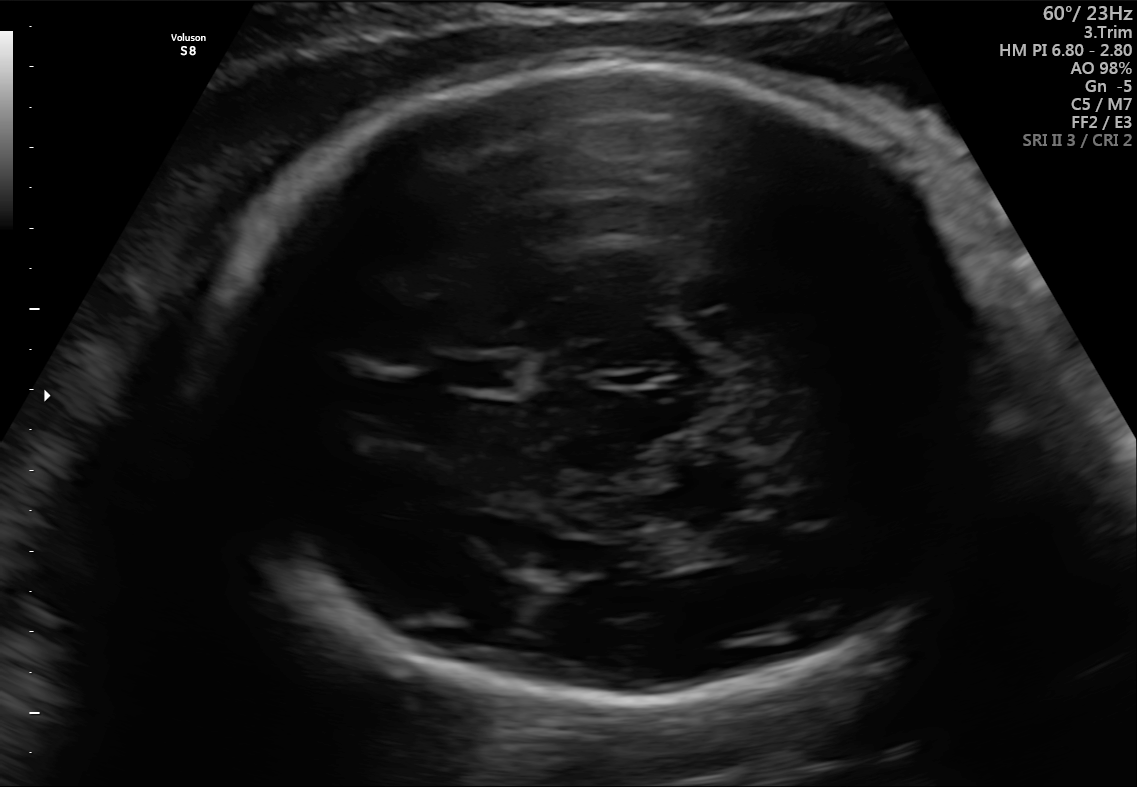
Fetal brain, trans-thalamic plane. Locate the lateral ventricle.

Lateral ventricle: [671,506,777,571]